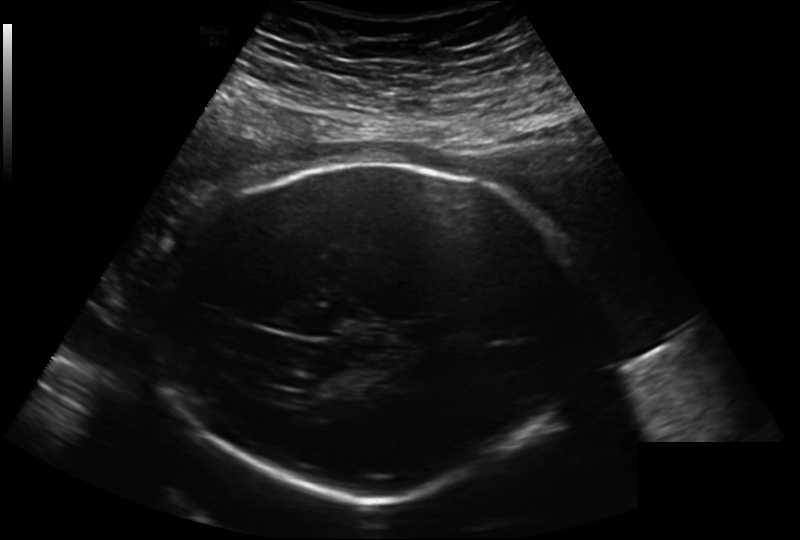
From this fetal ultrasound, estimate the head circumference (image width 192.6 mm).

Head circumference: 298.8 mm.